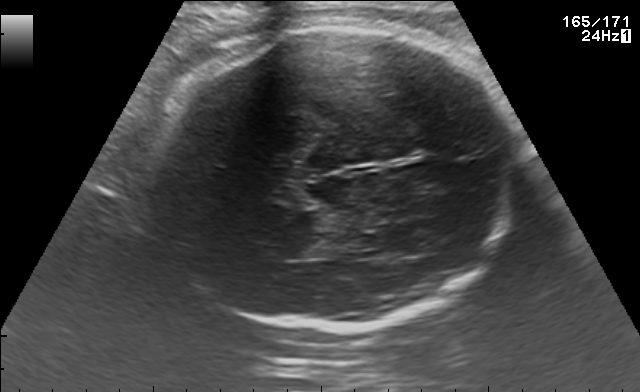
In this fetal brain, trans-thalamic plane, give bounding boxes for the head outline, cavum septum pellucidum (CSP), and lateral ventricle (LV), where visible.

Head: [142,21,515,332]